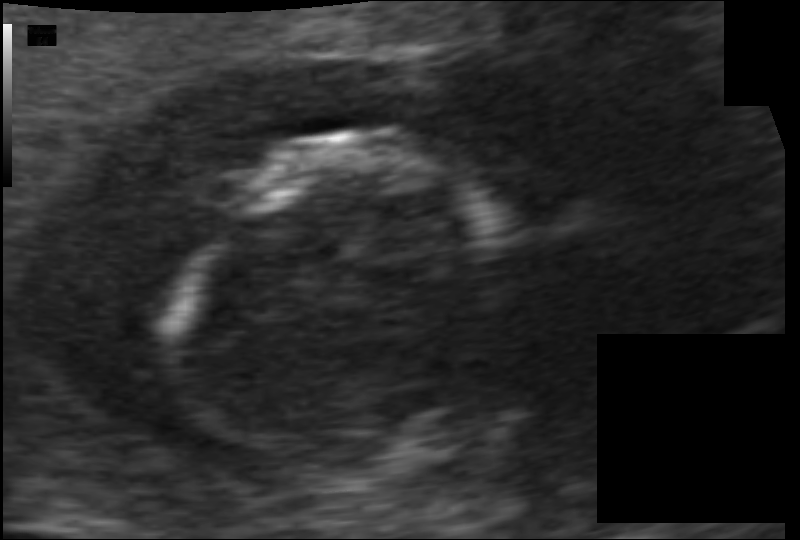
In this fetal head ultrasound, give bounding boxes for the head outline, cavum septum pellucidum (CSP), and lateral ventricle (LV), where visible. Image width: 55.9 mm.

Head: [180,135,496,457]